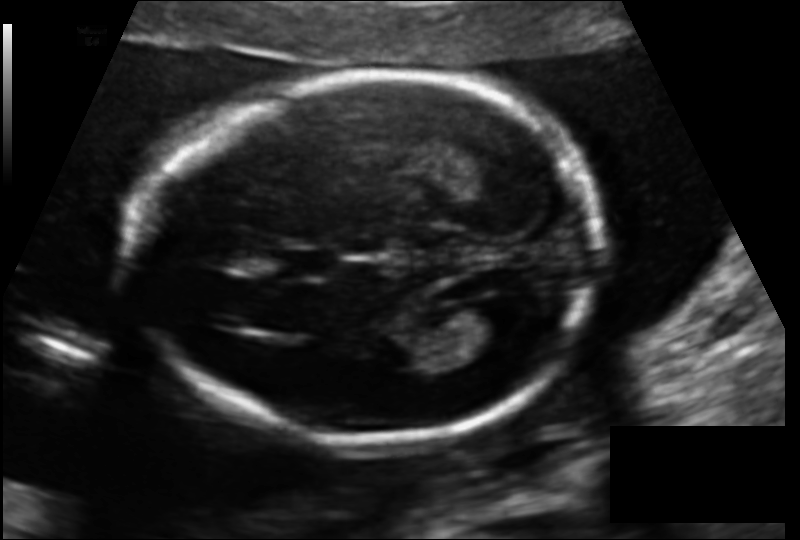
Fetal head ultrasound. Image width: 100.2 mm. Where is the lateral ventricle?

Lateral ventricle bounding box: [455,283,533,351]